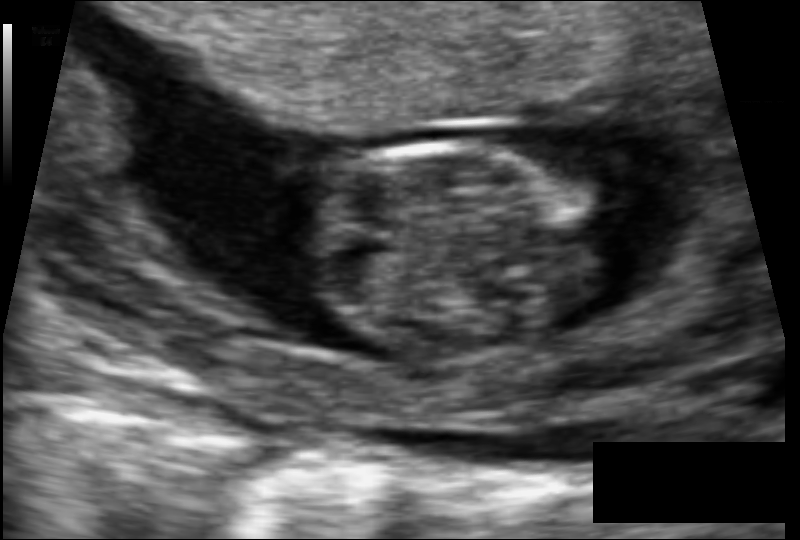
Fetal head ultrasound. Image width: 61.8 mm. Locate the fetal head and, if visible, the cavum septum pellucidum (CSP) and lateral ventricle (LV). Give bounding boxes as [x1,y1,x2,y2].

Head: [304,141,603,356]